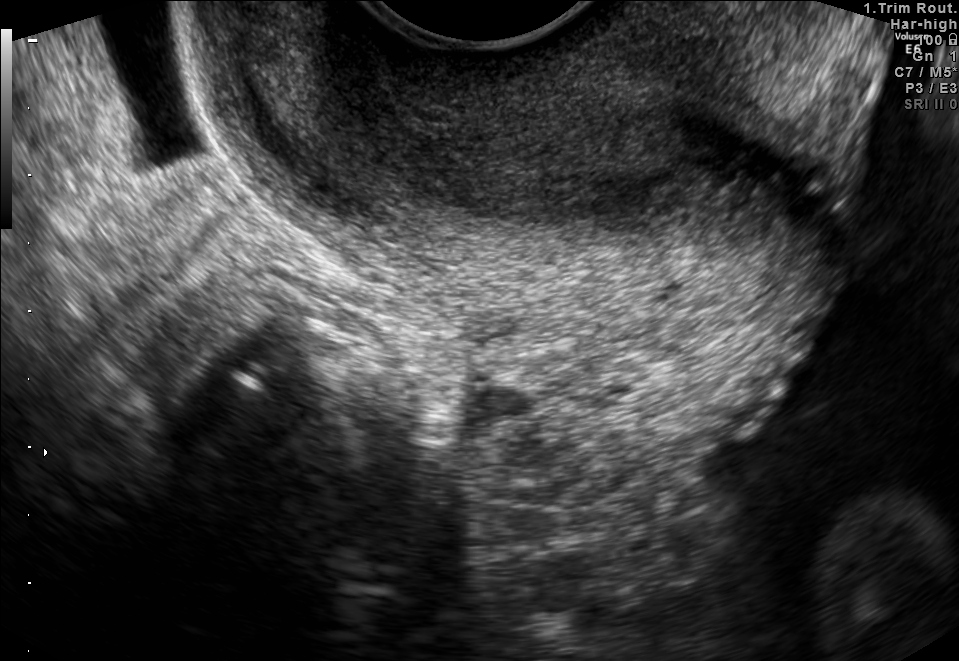
Classify this ultrasound image as one of these — fetal abdomen, fetal brain, fetal femur, fetal thorax, maternal cervix, or other. If it's fetal brain and one of the three standard brain planes (trans-thalamic, trans-cerebellum, trans-ventricular), name which.

Maternal cervix